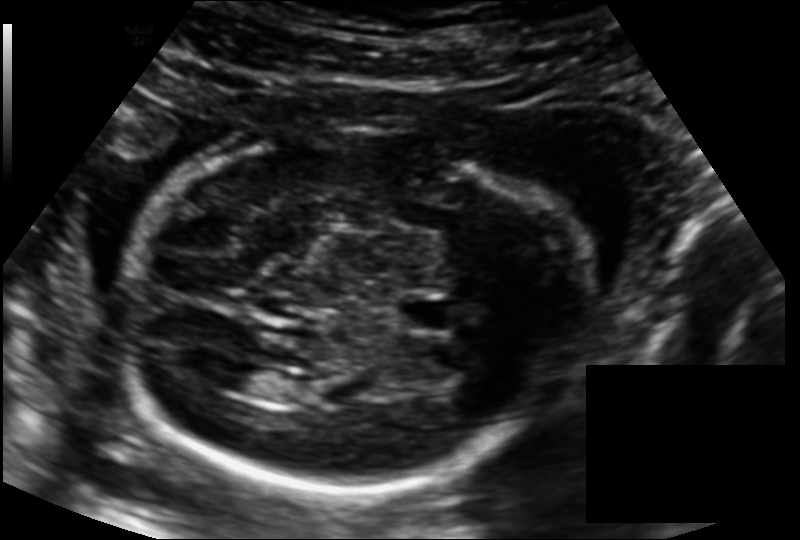
What is the fetal head circumference? Image width is 111.3 mm.

186.9 mm